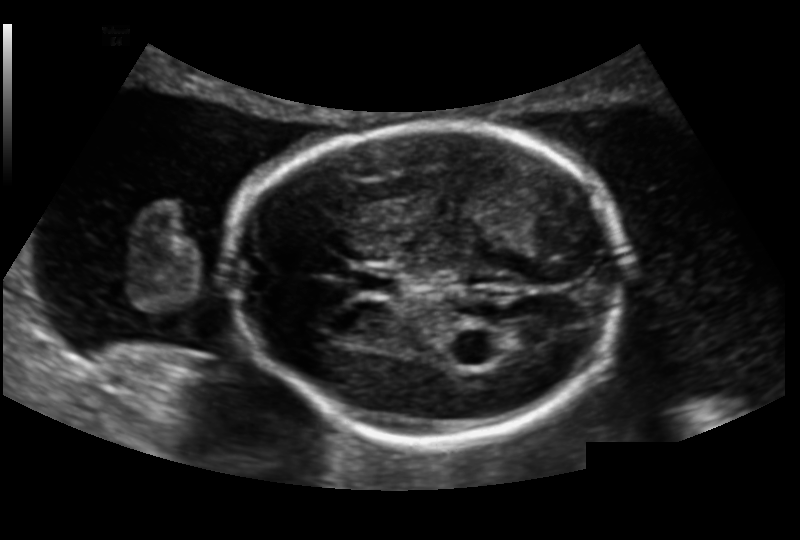
In this fetal head ultrasound, give the bounding box of the lateral ventricle. Image width: 121.1 mm.

[496,318,553,355]